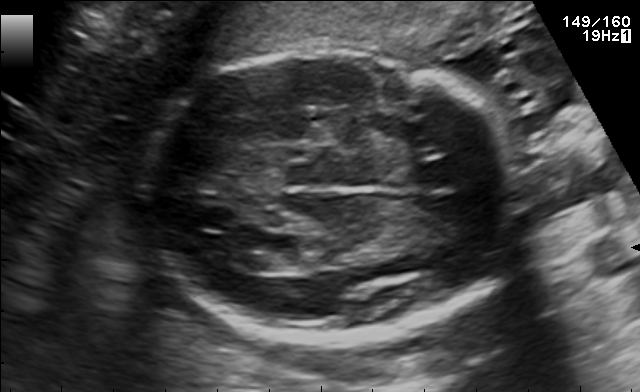
Fetal brain, trans-ventricular plane. Where is the fetal head?

Head bounding box: [128,42,537,350]